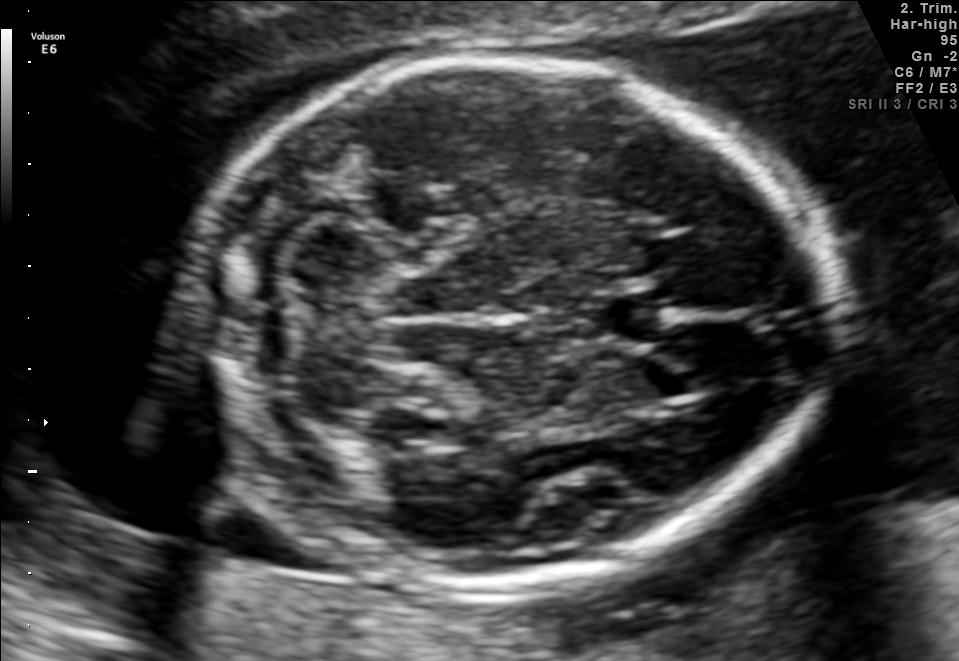
In this fetal brain, trans-cerebellum plane, give bounding boxes for the head outline, cavum septum pellucidum (CSP), and lateral ventricle (LV), where visible.

Head: [180,60,829,589]
CSP: [586,281,674,353]